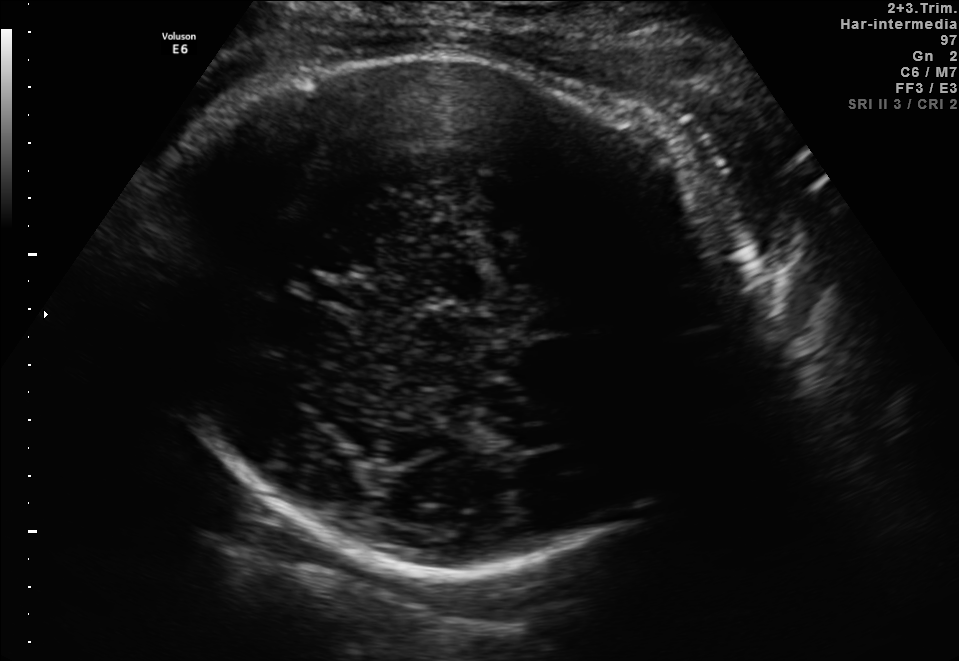
Fetal brain, trans-thalamic plane. Locate the fetal head and, if visible, the cavum septum pellucidum (CSP) and lateral ventricle (LV). Give bounding boxes as [x1,y1,x2,y2].

Head: [145,59,734,570]